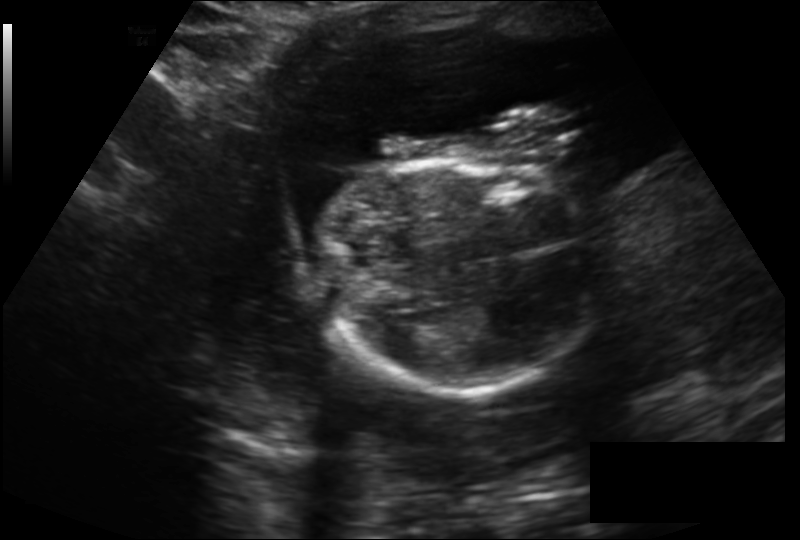
What is the fetal head circumference? Image width is 155.8 mm.

160.8 mm